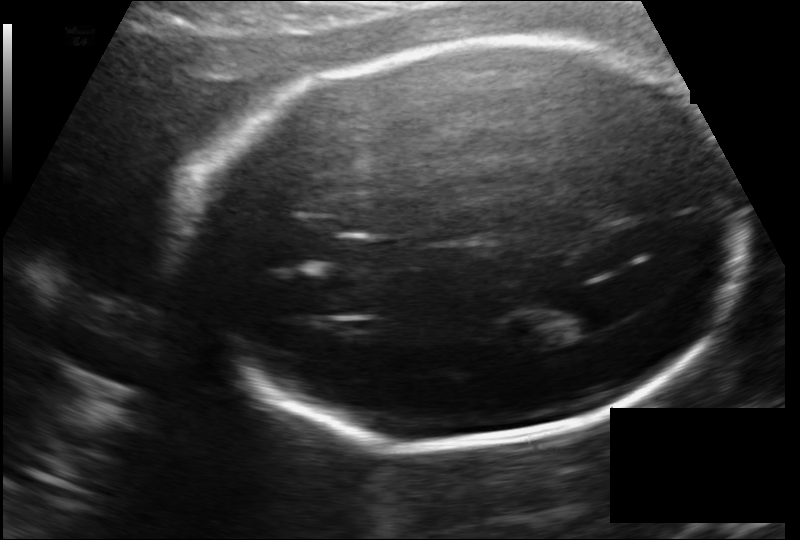
Fetal head ultrasound. Image width: 112.6 mm. Locate the fetal head.

Head: [192,44,743,449]